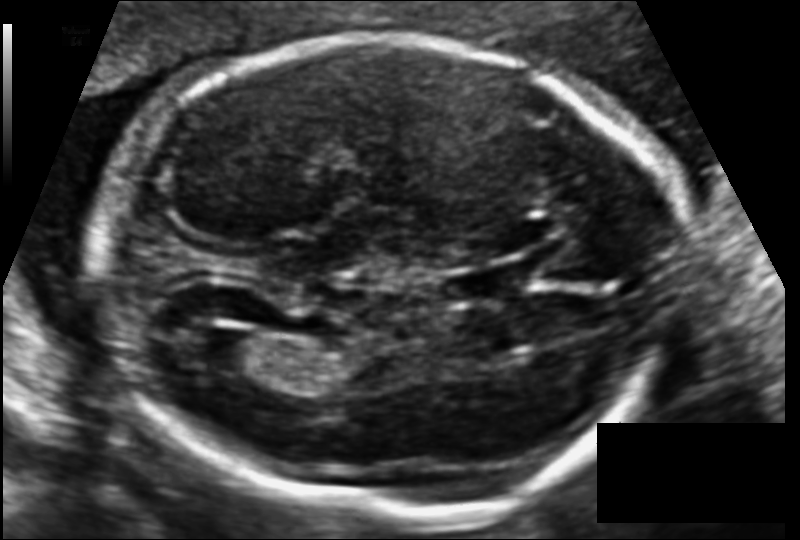
Fetal head ultrasound. Image width: 92.7 mm. Where is the fetal head?

Head bounding box: [99,36,676,514]